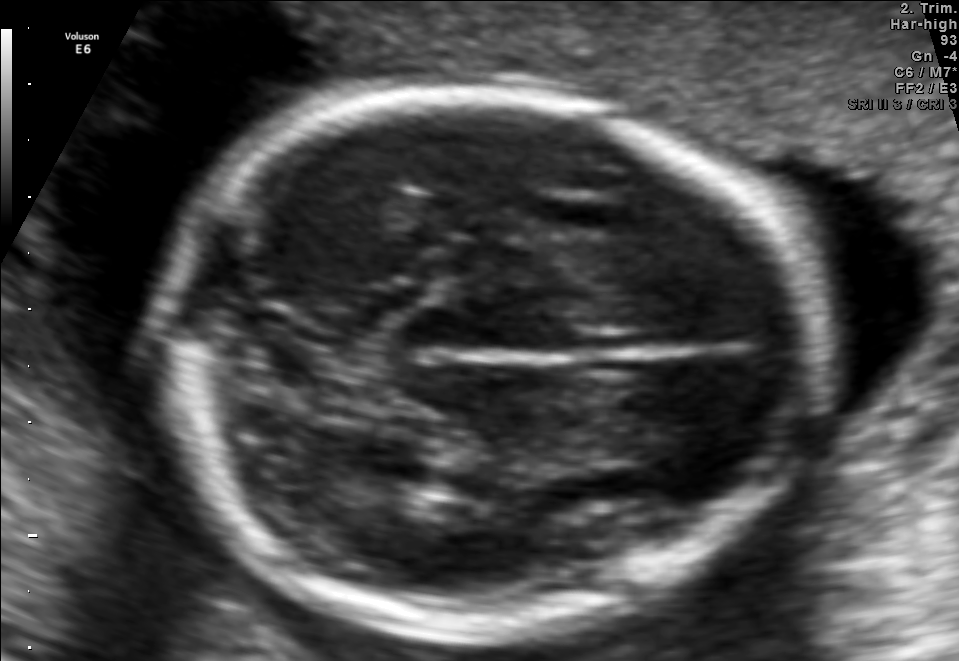
In this fetal brain, trans-thalamic plane, give the bounding box of the fetal head.

[149,96,816,631]